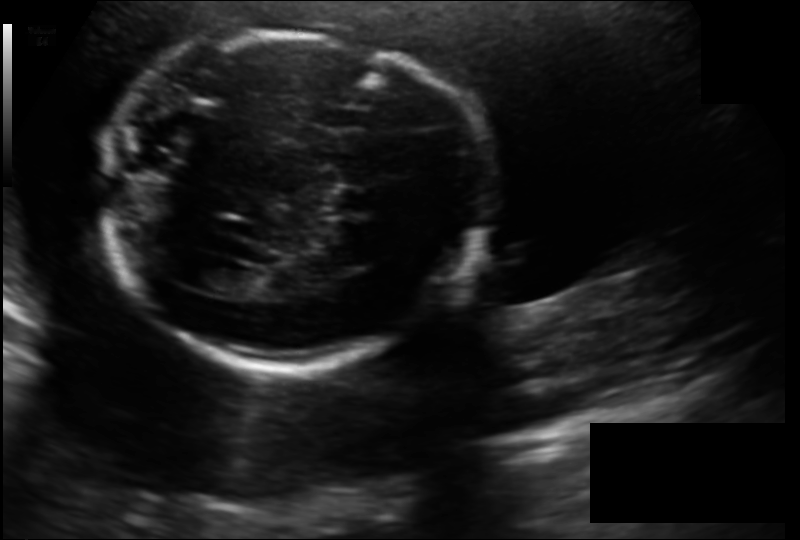
In this fetal head ultrasound, give the bounding box of the fetal head. Image width: 126.7 mm.

[98,34,486,367]